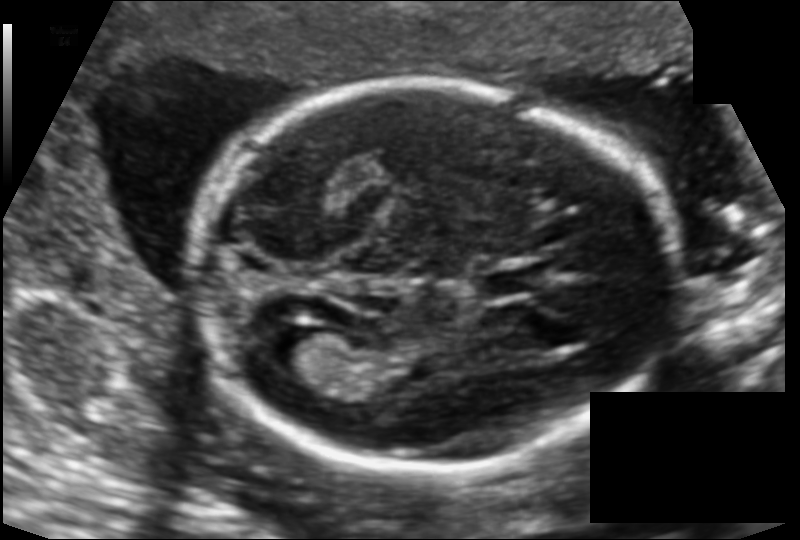
Fetal head ultrasound. Image width: 98.8 mm. Where is the cavum septum pellucidum?

CSP bounding box: [483,263,543,300]